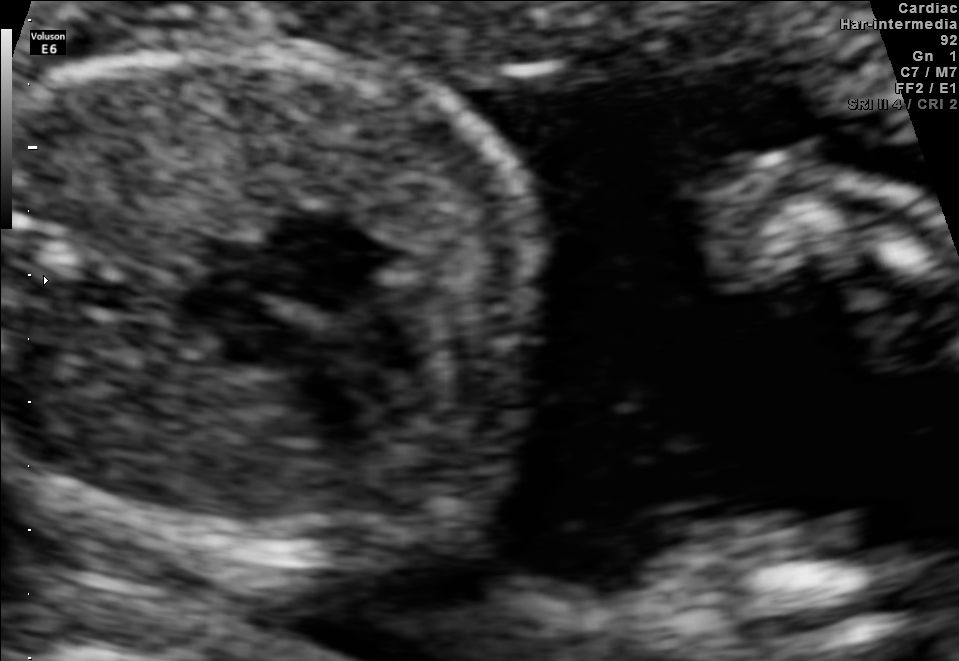
Classify this ultrasound image as one of these — fetal abdomen, fetal brain, fetal femur, fetal thorax, maternal cervix, or other. If it's fetal brain and one of the three standard brain planes (trans-thalamic, trans-cerebellum, trans-ventricular), name which.

Fetal thorax